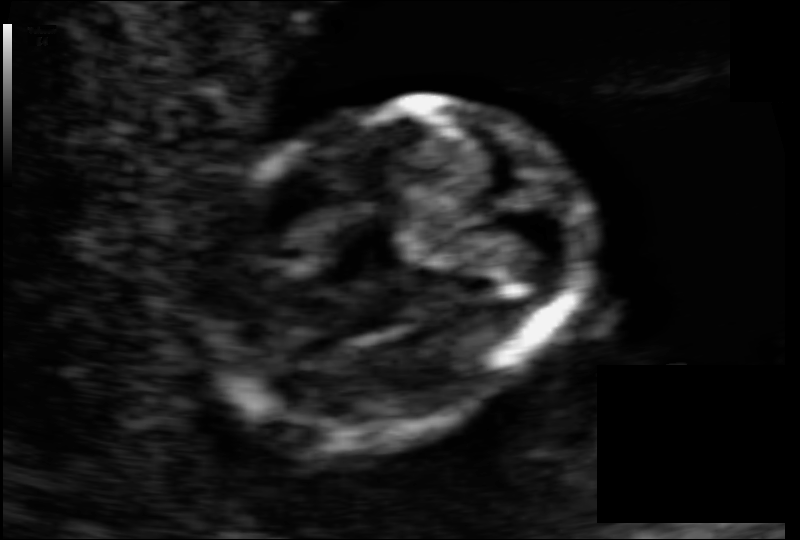
Fetal head ultrasound. Image width: 55.0 mm. Give [x1,y1,x2,y2] bounding boxes for each visible structure among: fetal head, CSP, LV.

Head: [206,101,582,444]